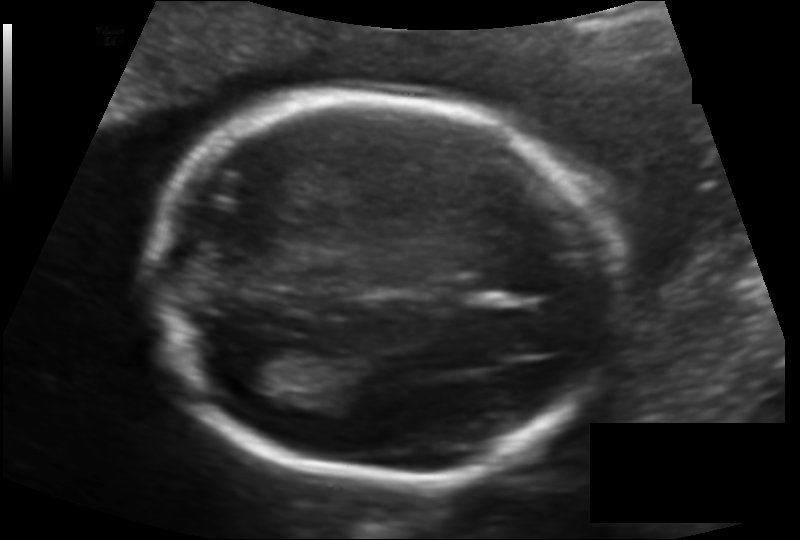
Fetal head ultrasound. Image width: 102.7 mm. Where is the fetal head?

Head bounding box: [152,95,616,480]